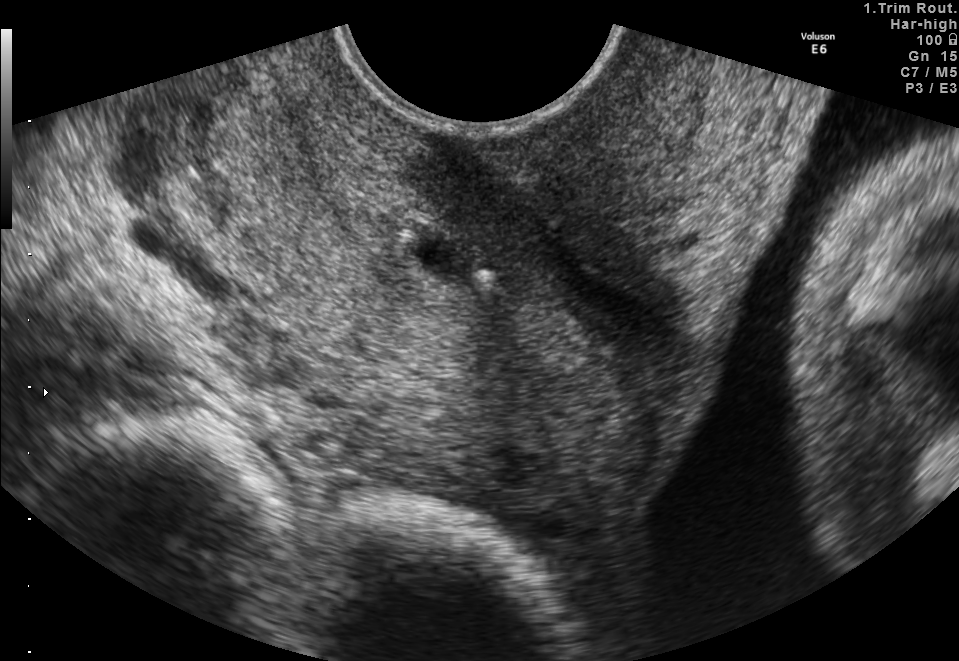
Classify this ultrasound image as one of these — fetal abdomen, fetal brain, fetal femur, fetal thorax, maternal cervix, or other. If it's fetal brain and one of the three standard brain planes (trans-thalamic, trans-cerebellum, trans-ventricular), name which.

Maternal cervix